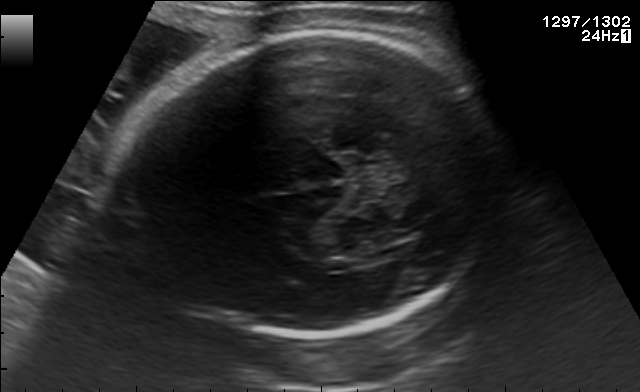
Fetal brain, trans-thalamic plane. Where is the fetal head?

Head bounding box: [113,31,501,340]